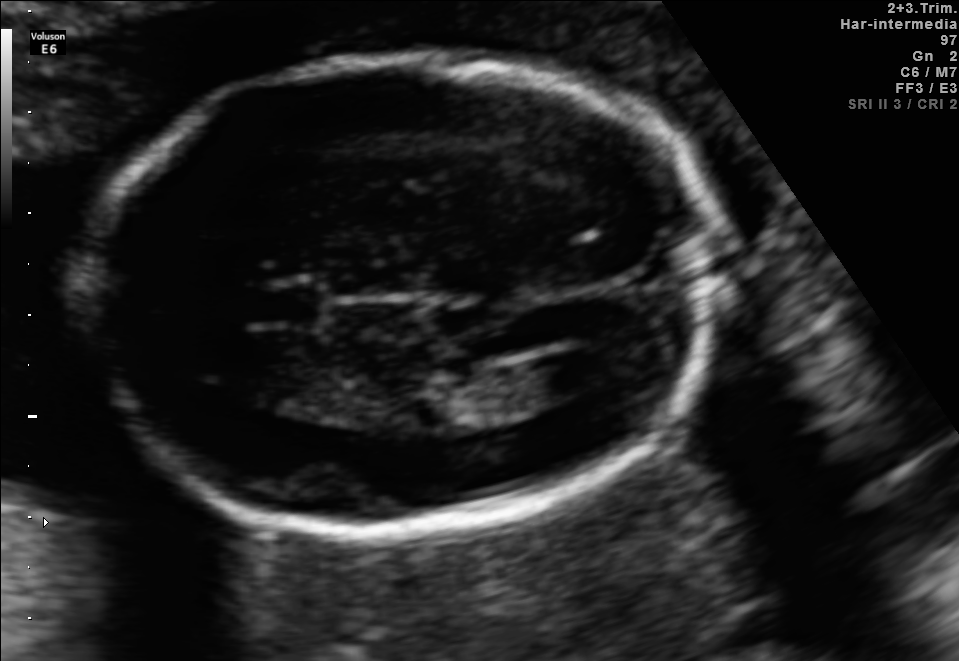
Fetal brain, trans-ventricular plane. Where is the cavum septum pellucidum?

CSP bounding box: [249,288,318,322]